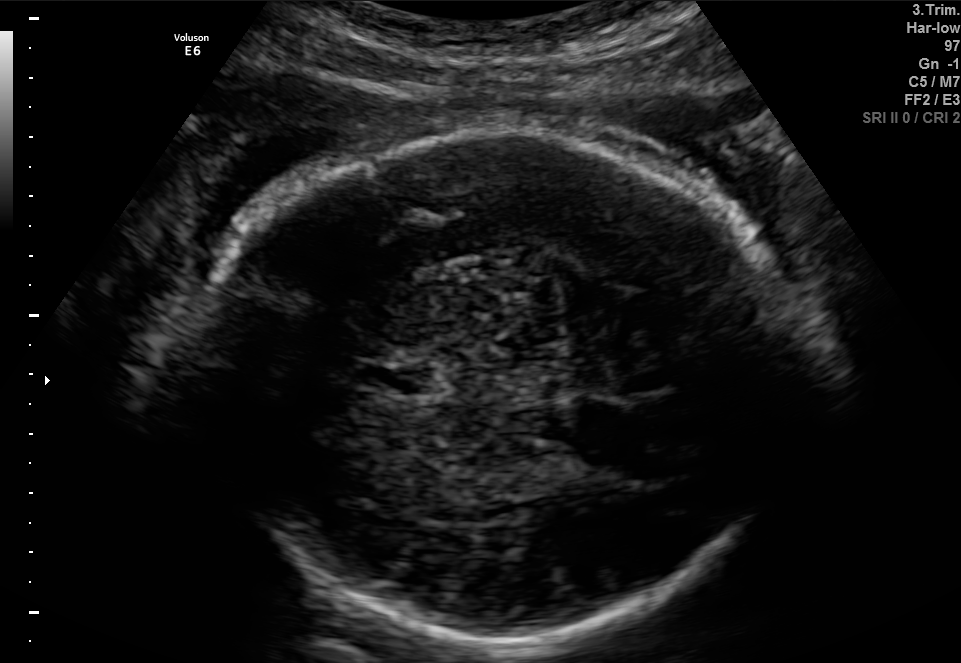
Which standard ultrasound plane is shown: fetal abdomen, fetal brain, fetal femur, fetal thorax, maternal cervix, or other? If it's fetal brain and one of the three standard brain planes (trans-thalamic, trans-cerebellum, trans-ventricular), name which.

Fetal brain (trans-thalamic plane)